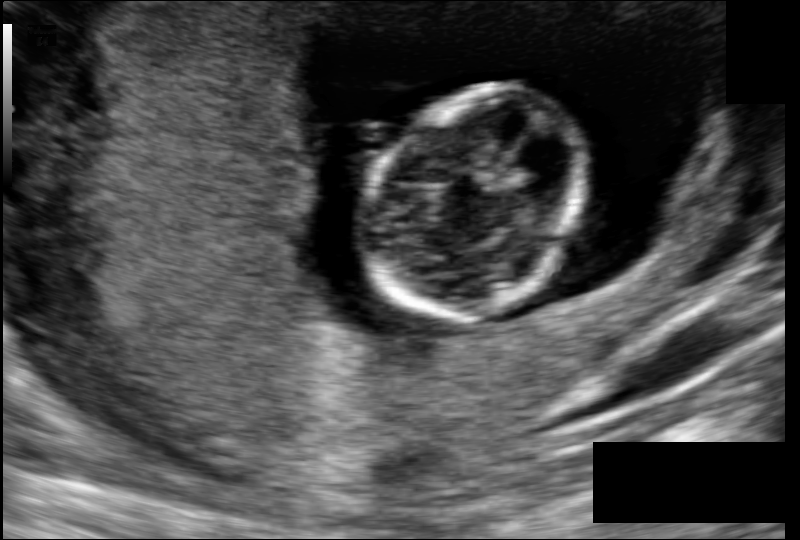
What is the fetal head circumference? Image width is 86.3 mm.

77.5 mm